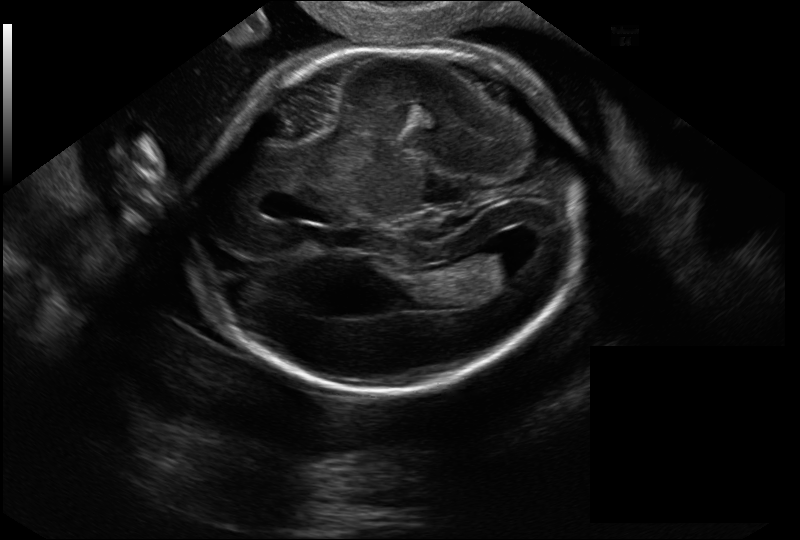
Fetal head ultrasound. Image width: 115.6 mm. Where is the lateral ventricle?

Lateral ventricle bounding box: [472,228,539,290]